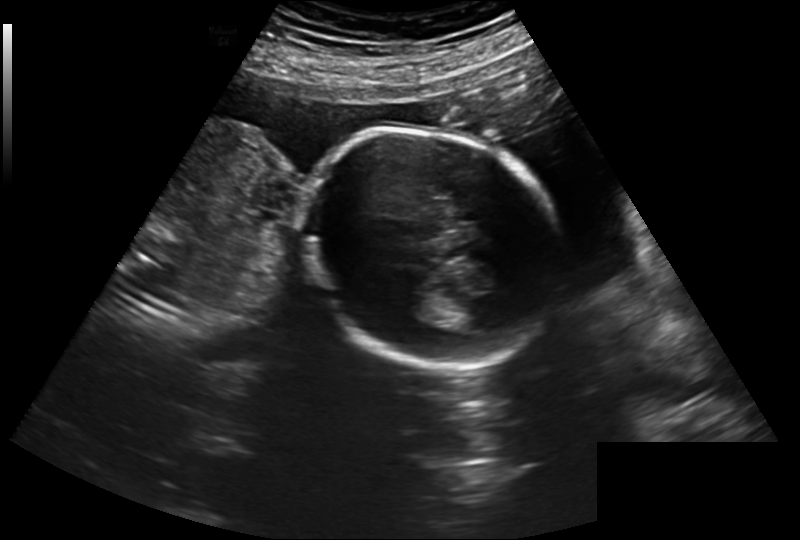
Fetal head ultrasound. Image width: 207.9 mm. Locate the fetal head and, if visible, the cavum septum pellucidum (CSP) and lateral ventricle (LV). Give bounding boxes as [x1,y1,x2,y2].

Head: [301,128,557,368]